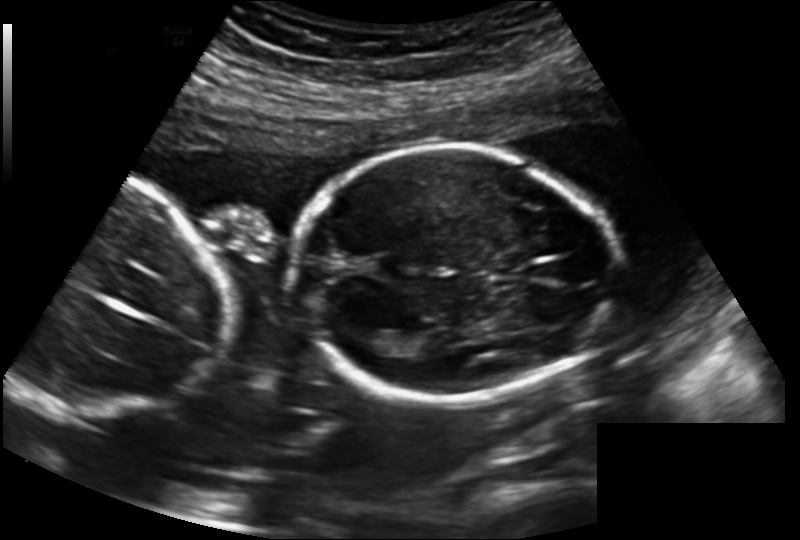
Estimate the fetal head circumference from this 2D ultrasound. Image width: 146.1 mm.

Head circumference: 173.1 mm.